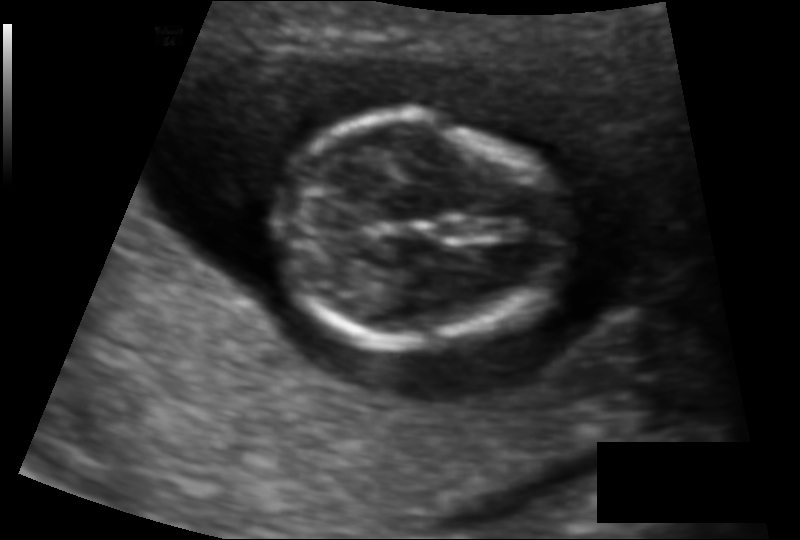
In this fetal head ultrasound, give the bounding box of the fetal head. Image width: 76.6 mm.

[275,119,563,344]